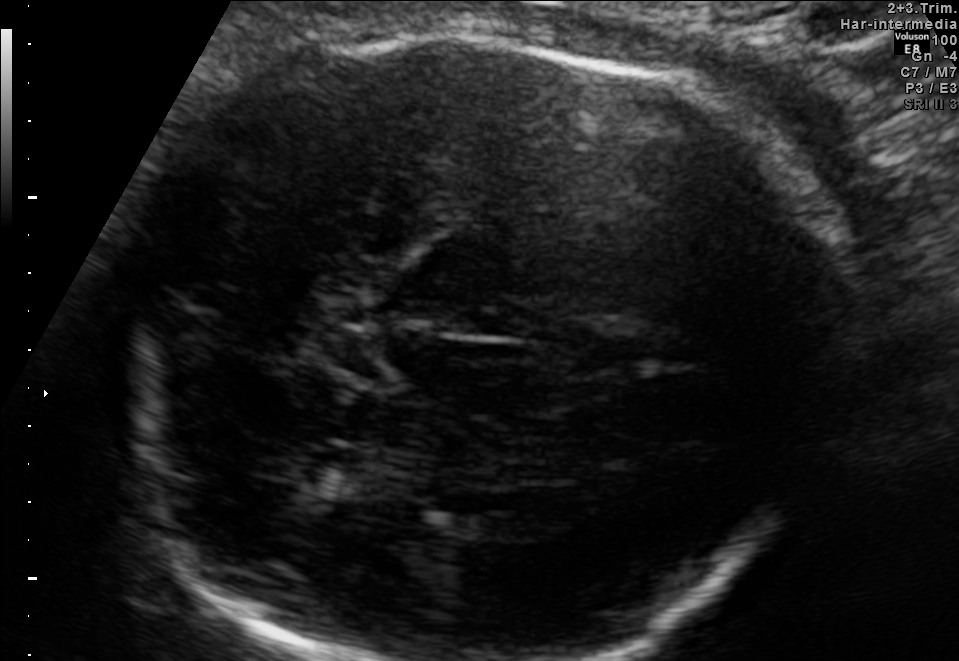
Fetal brain, trans-thalamic plane. Where is the fetal head?

Head bounding box: [131,22,800,660]